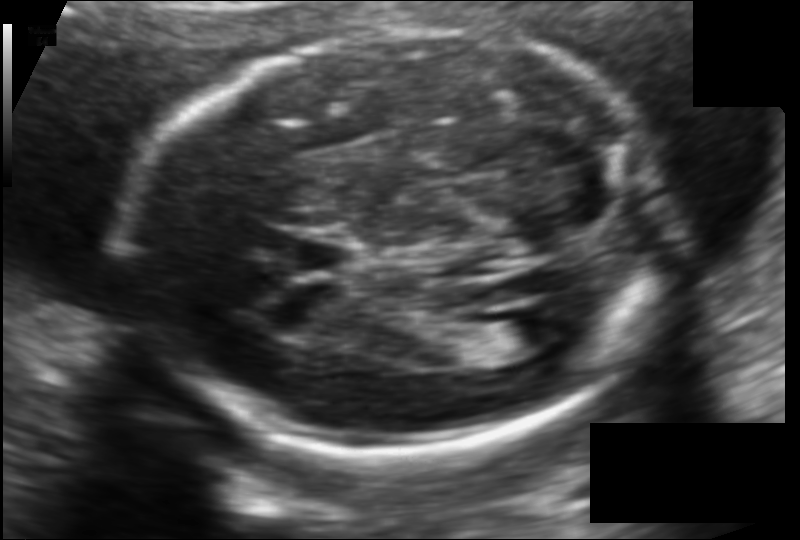
In this fetal head ultrasound, give bounding boxes for the head outline, cavum septum pellucidum (CSP), and lateral ventricle (LV), where visible. Image width: 94.7 mm.

Head: [131,32,666,457]
CSP: [290,232,358,278]
Lateral ventricle: [482,305,568,363]